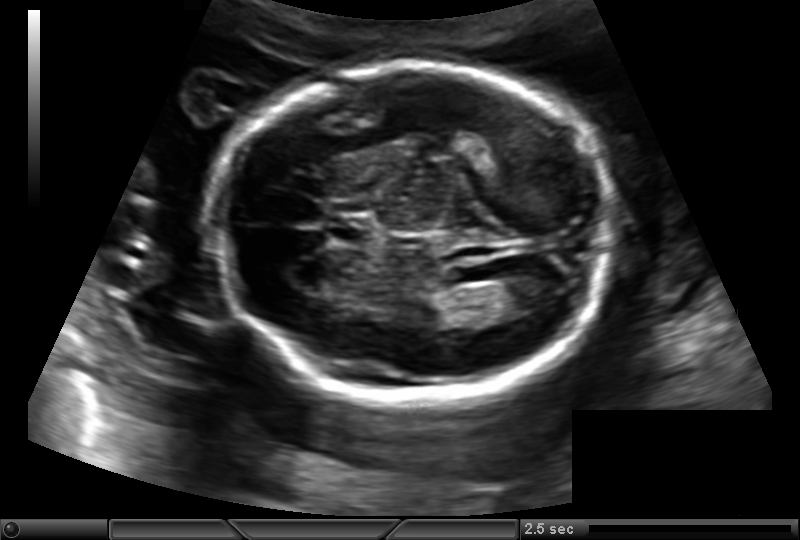
From this fetal ultrasound, estimate the head circumference (image width 116.2 mm).

Head circumference: 174.9 mm.